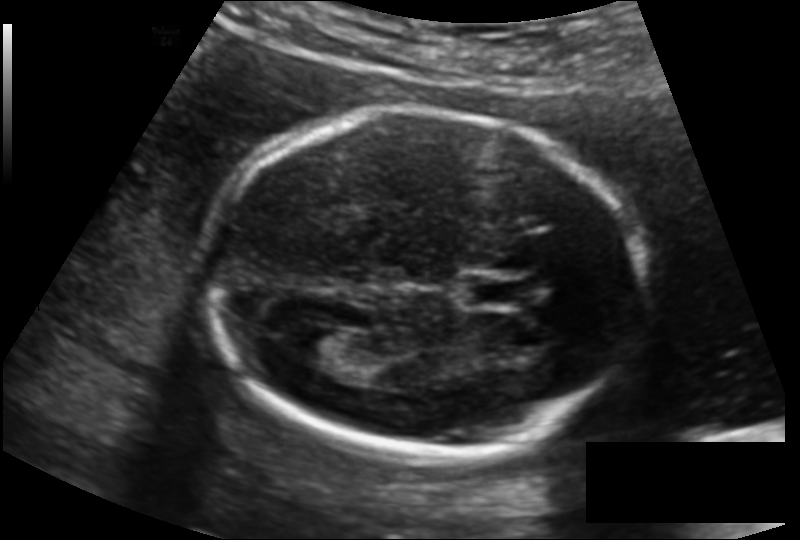
Estimate the fetal head circumference from this 2D ultrasound. Image width: 107.6 mm.

Head circumference: 170.8 mm.